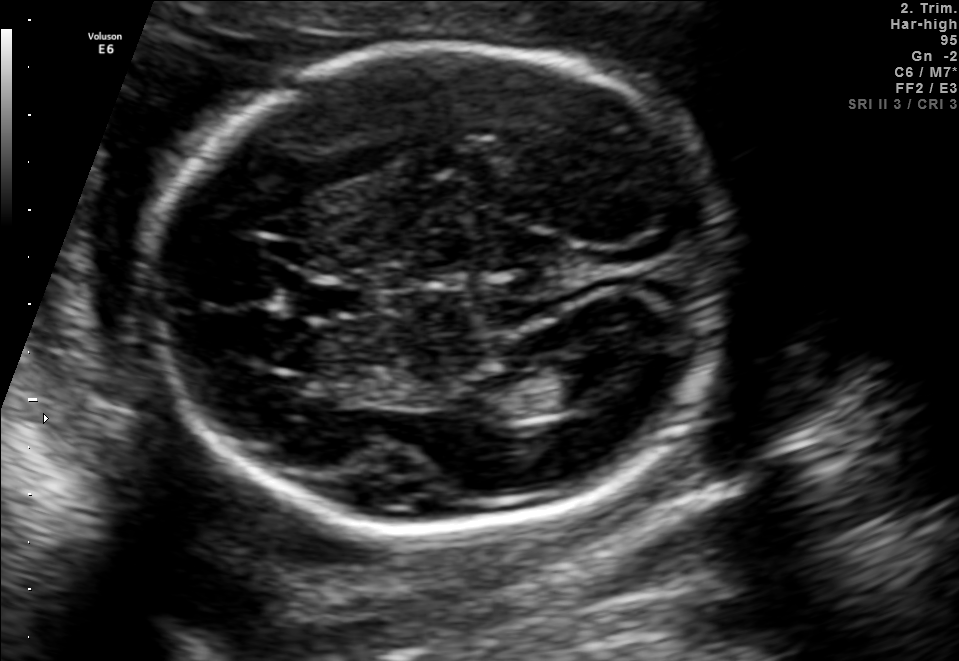
Fetal brain, trans-ventricular plane. Where is the fetal head?

Head bounding box: [135,37,742,540]